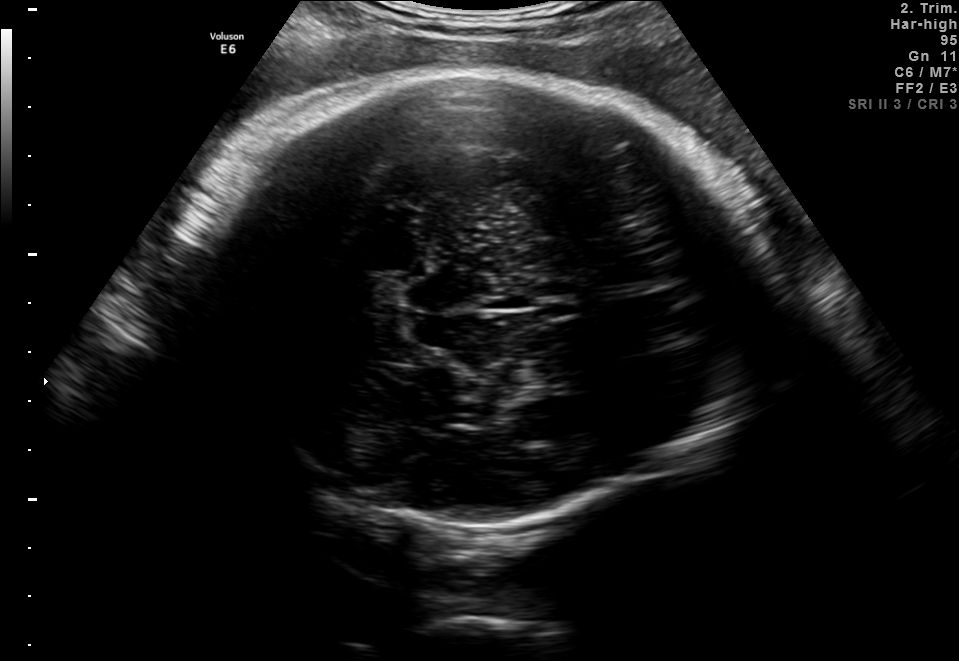
Fetal brain, trans-thalamic plane. Give [x1,y1,x2,y2] bounding boxes for each visible structure among: fetal head, CSP, LV.

Head: [171,70,748,541]